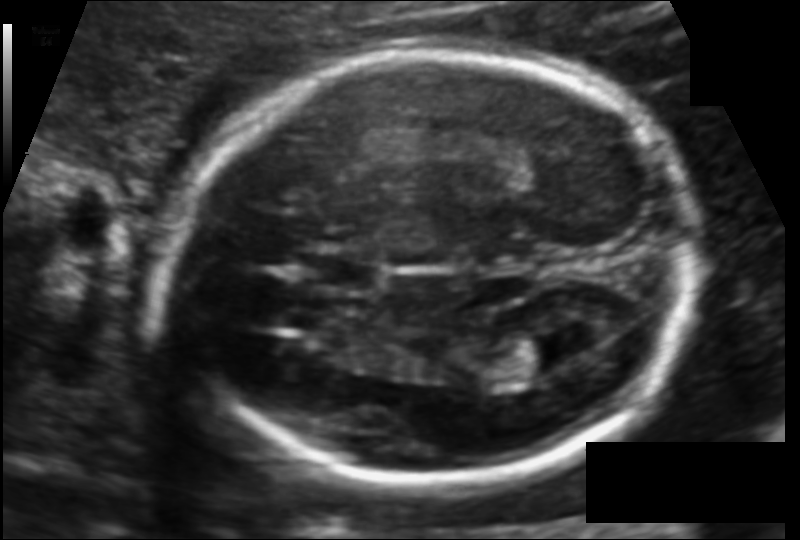
In this fetal head ultrasound, give the bounding box of the fetal head. Image width: 90.0 mm.

[160,51,698,484]